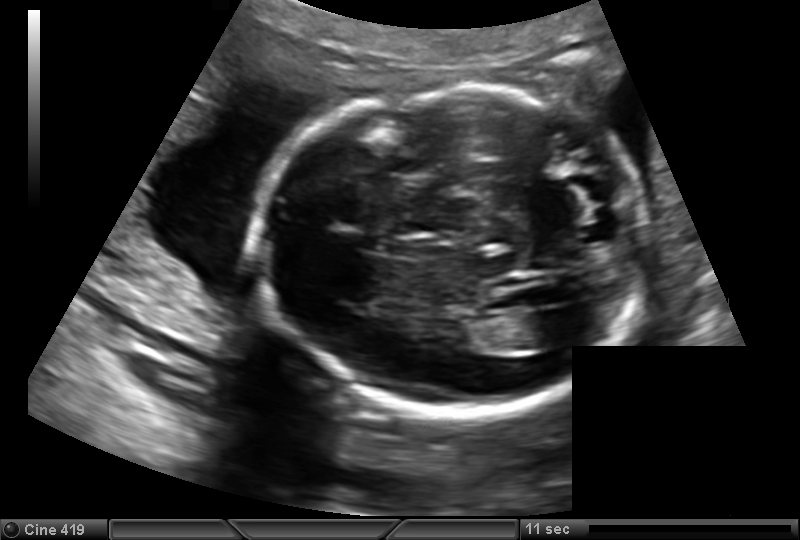
Fetal head ultrasound. Image width: 120.7 mm. Locate the fetal head and, if visible, the cavum septum pellucidum (CSP) and lateral ventricle (LV). Give bounding boxes as [x1,y1,x2,y2].

Head: [257,87,647,414]
Lateral ventricle: [515,309,573,351]